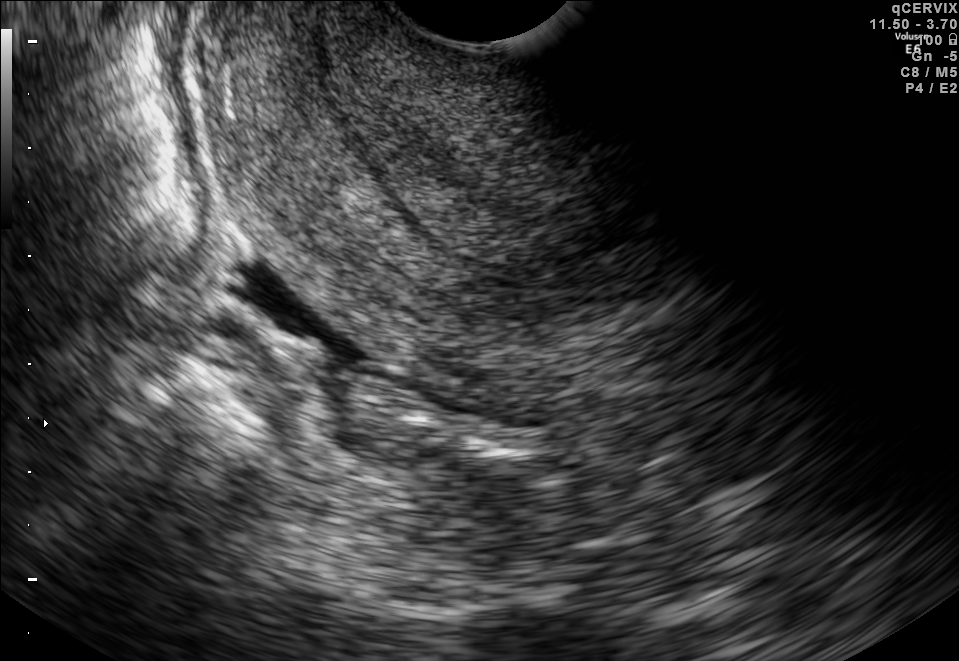
Identify the standard plane in this ultrasound image: fetal abdomen, fetal brain, fetal femur, fetal thorax, maternal cervix, or other. If it's fetal brain and one of the three standard brain planes (trans-thalamic, trans-cerebellum, trans-ventricular), name which.

Maternal cervix